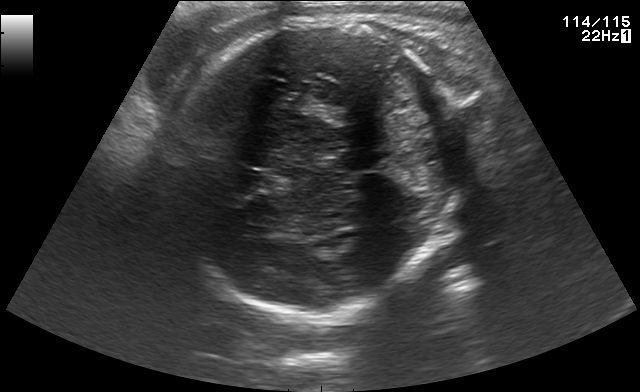
Identify the standard plane in this ultrasound image: fetal abdomen, fetal brain, fetal femur, fetal thorax, maternal cervix, or other. If it's fetal brain and one of the three standard brain planes (trans-thalamic, trans-cerebellum, trans-ventricular), name which.

Fetal brain (trans-thalamic plane)